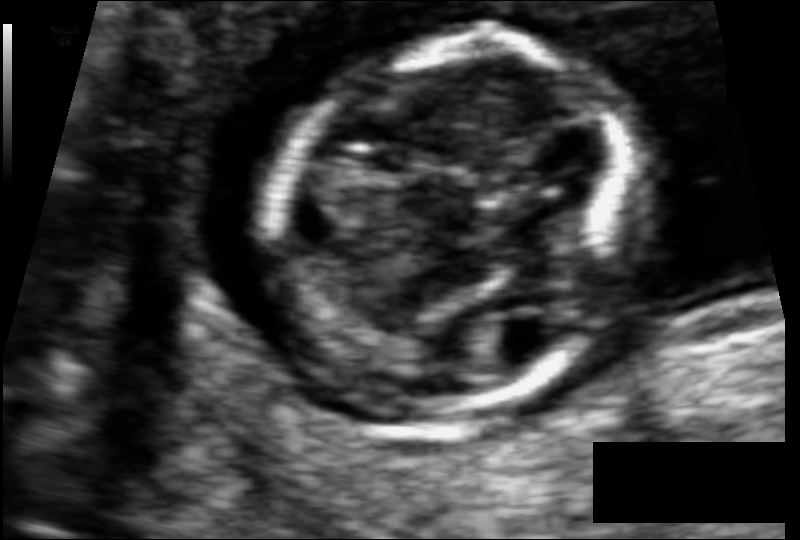
Fetal head ultrasound. Image width: 49.9 mm. Locate the fetal head and, if visible, the cavum septum pellucidum (CSP) and lateral ventricle (LV). Give bounding boxes as [x1,y1,x2,y2].

Head: [269,33,636,415]